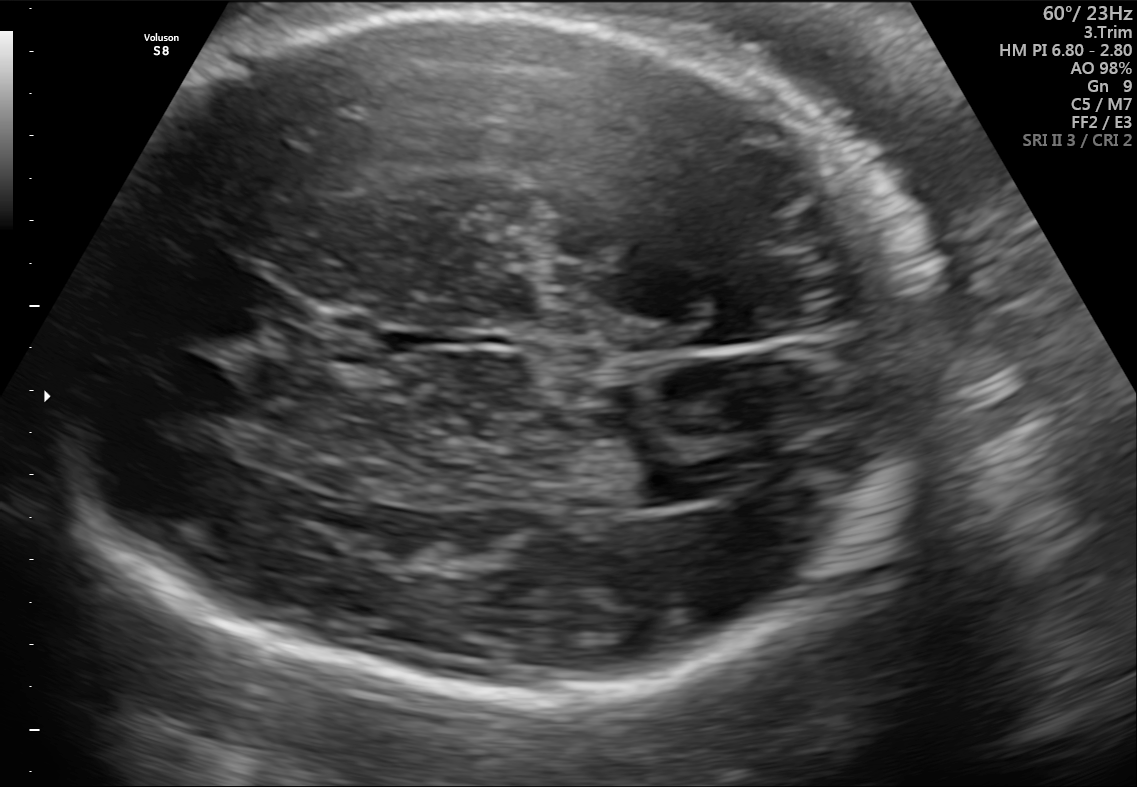
Fetal brain, trans-ventricular plane. Where is the cavum septum pellucidum?

CSP bounding box: [379,333,423,353]